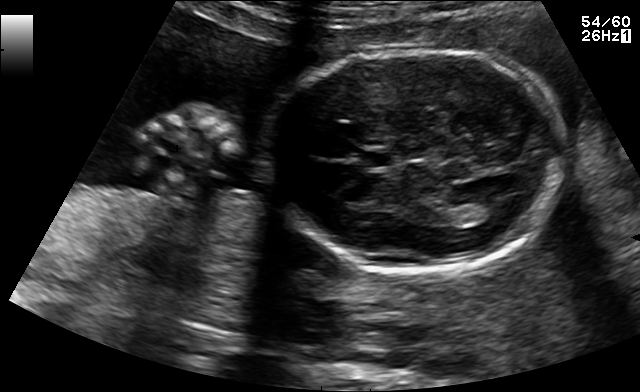
Fetal brain, trans-thalamic plane. Locate the fetal head.

Head: [264,50,565,270]